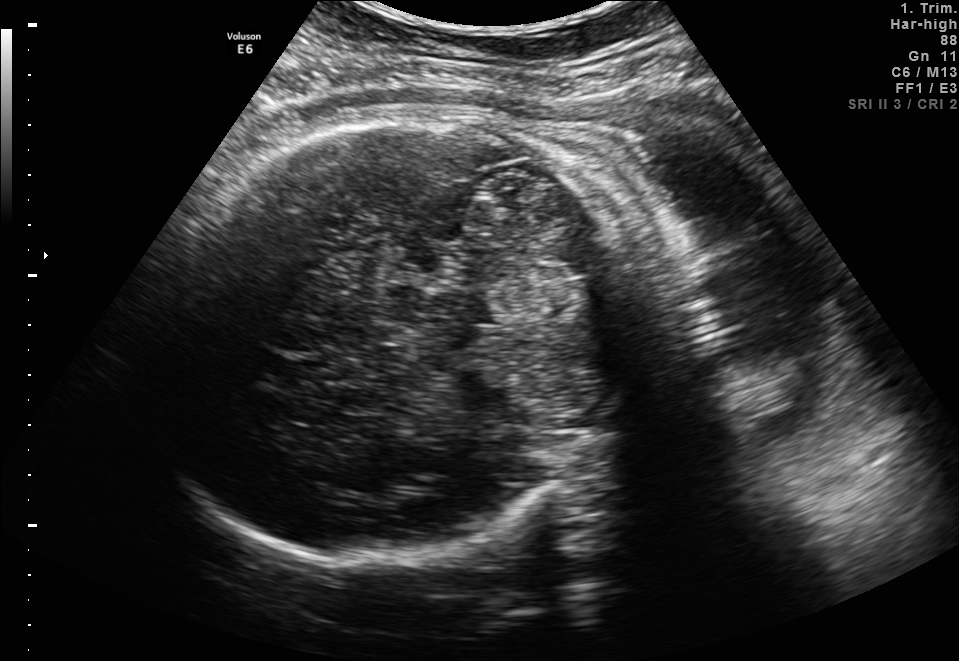
In this fetal brain, trans-thalamic plane, give the bounding box of the fetal head.

[144,108,633,573]